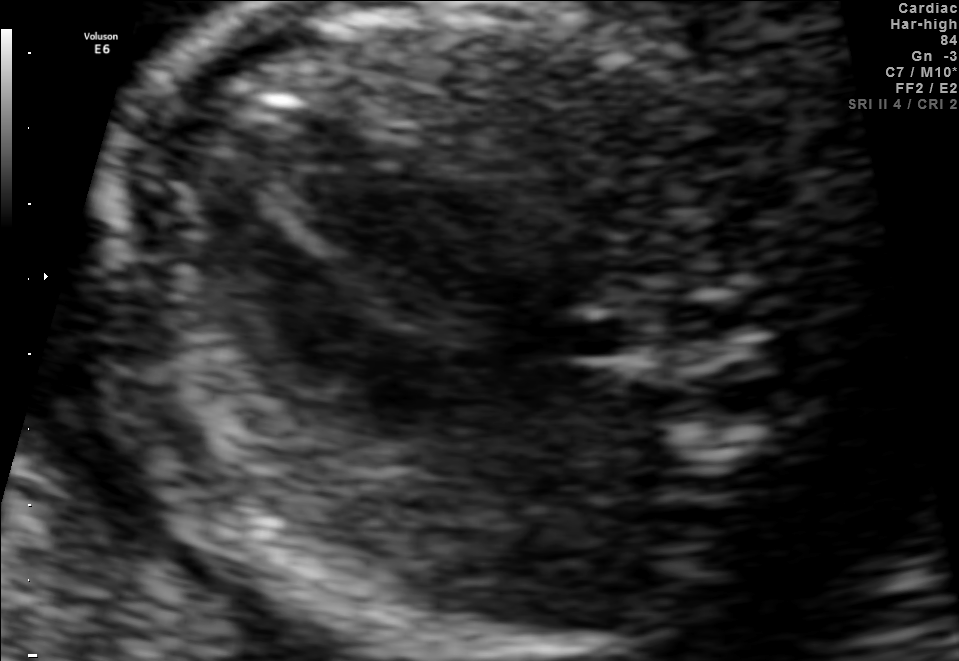
Which standard ultrasound plane is shown: fetal abdomen, fetal brain, fetal femur, fetal thorax, maternal cervix, or other? If it's fetal brain and one of the three standard brain planes (trans-thalamic, trans-cerebellum, trans-ventricular), name which.

Fetal thorax